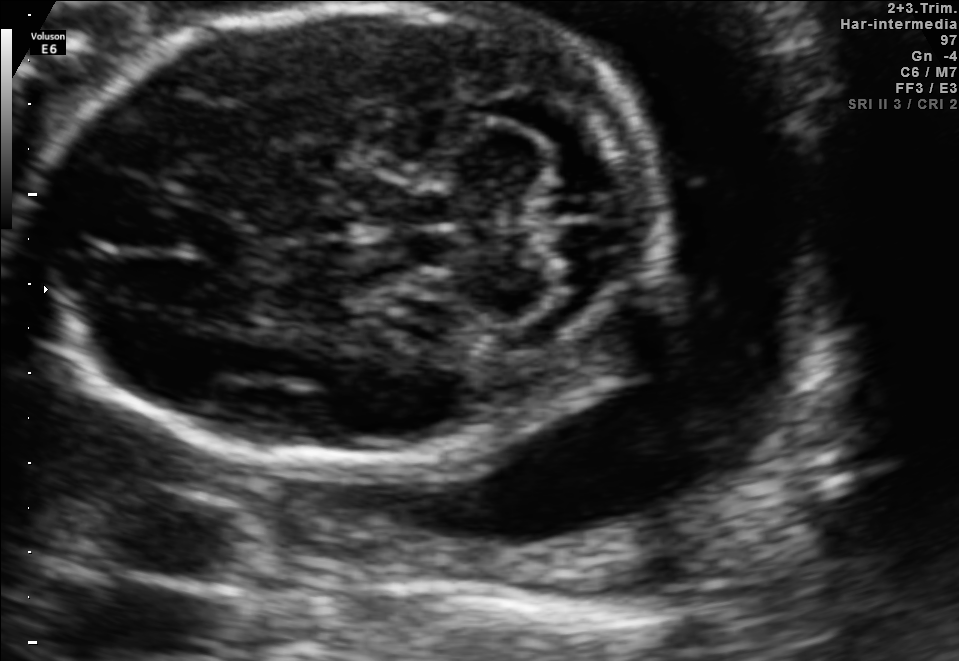
Fetal brain, trans-cerebellum plane. Give [x1,y1,x2,y2] bounding boxes for each visible structure among: fetal head, CSP, LV.

Head: [39,3,664,472]
CSP: [167,199,252,270]